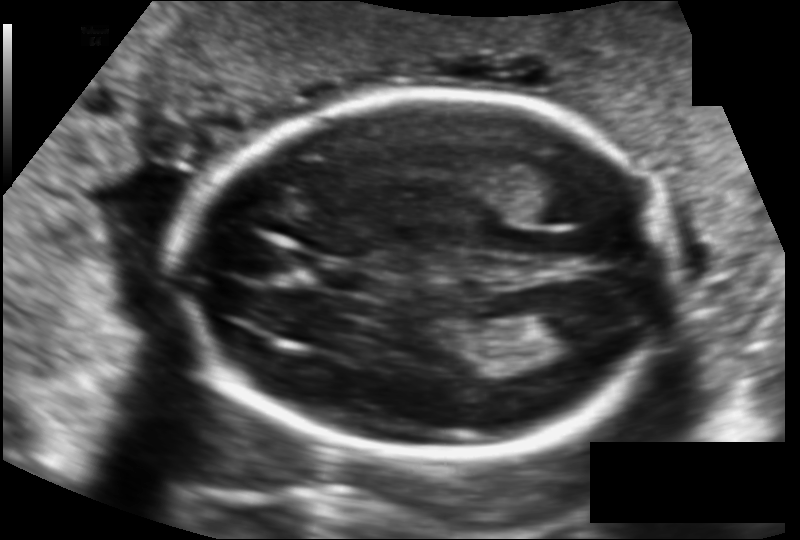
Fetal head ultrasound. Image width: 98.9 mm. Locate the fetal head and, if visible, the cavum septum pellucidum (CSP) and lateral ventricle (LV). Give bounding boxes as [x1,y1,x2,y2].

Head: [177,95,673,457]
CSP: [317,259,380,299]
Lateral ventricle: [530,302,604,354]